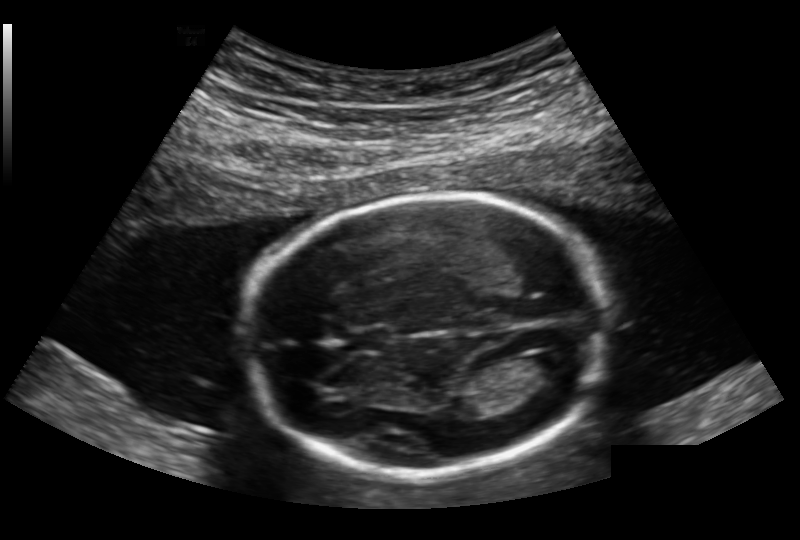
What is the fetal head circumference? Image width is 134.4 mm.

180.6 mm